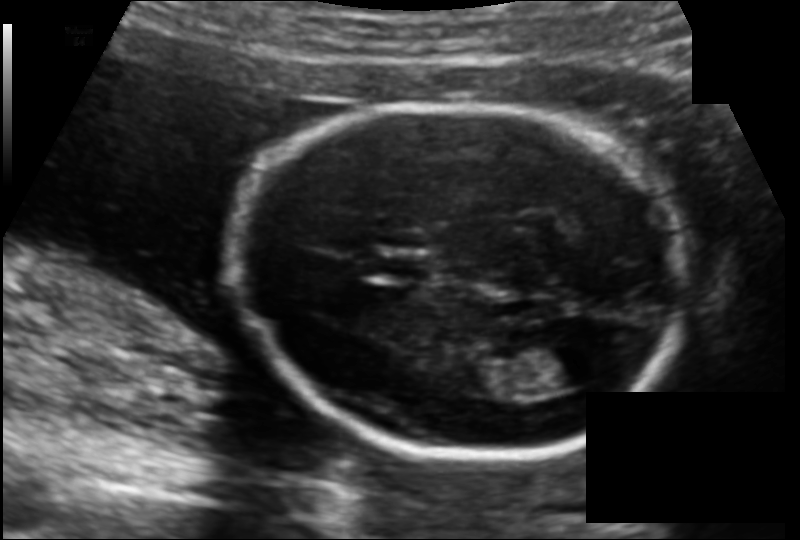
From this fetal ultrasound, estimate the head circumference (image width 100.4 mm).

Head circumference: 165.0 mm.